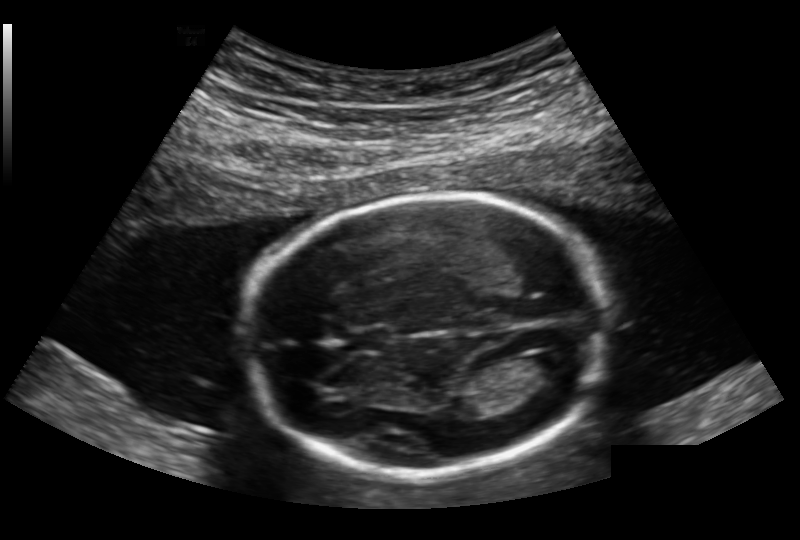
Estimate the fetal head circumference from this 2D ultrasound. Image width: 134.4 mm.

Head circumference: 180.6 mm.